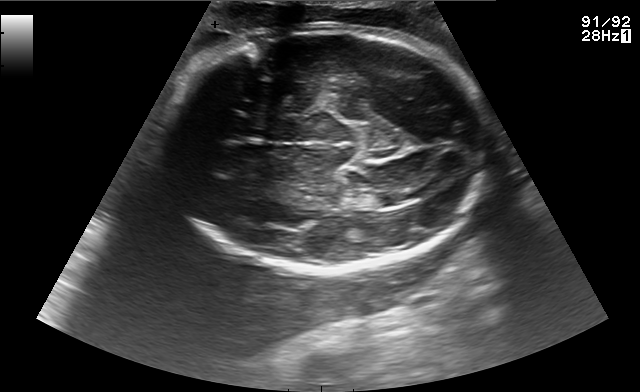
In this fetal brain, trans-thalamic plane, give bounding boxes for the head outline, cavum septum pellucidum (CSP), and lateral ventricle (LV), where visible.

Head: [160,25,493,273]
Lateral ventricle: [371,184,421,212]